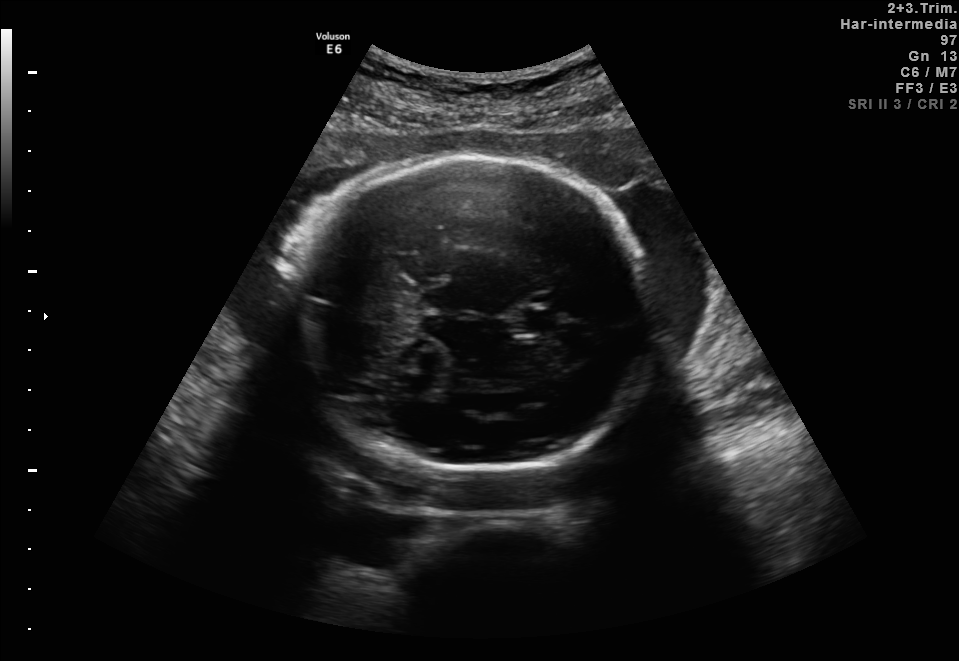
Classify this ultrasound image as one of these — fetal abdomen, fetal brain, fetal femur, fetal thorax, maternal cervix, or other. If it's fetal brain and one of the three standard brain planes (trans-thalamic, trans-cerebellum, trans-ventricular), name which.

Fetal brain (trans-thalamic plane)